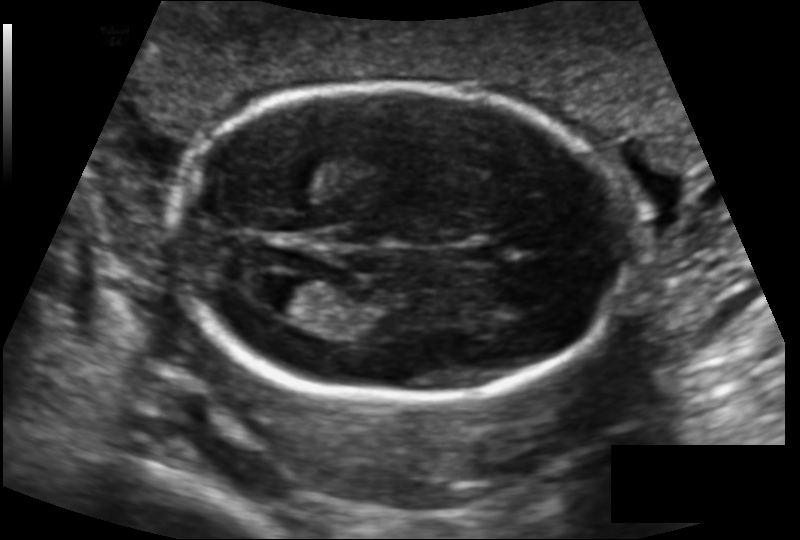
Fetal head ultrasound. Image width: 104.8 mm. Give [x1,y1,x2,y2] bounding boxes for each visible structure among: fetal head, CSP, LV.

Head: [173,83,634,400]
Lateral ventricle: [248,269,327,321]